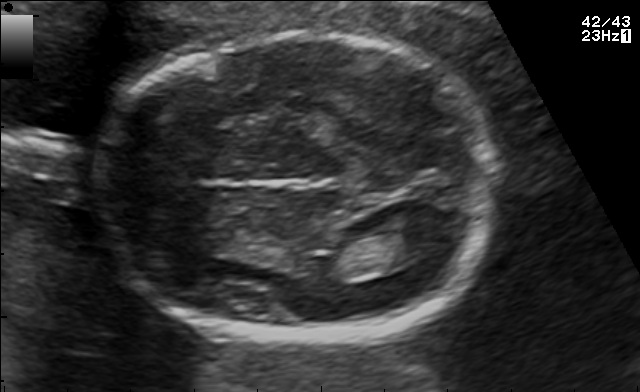
Fetal brain, trans-thalamic plane. Locate the lateral ventricle.

Lateral ventricle: [363,222,437,273]